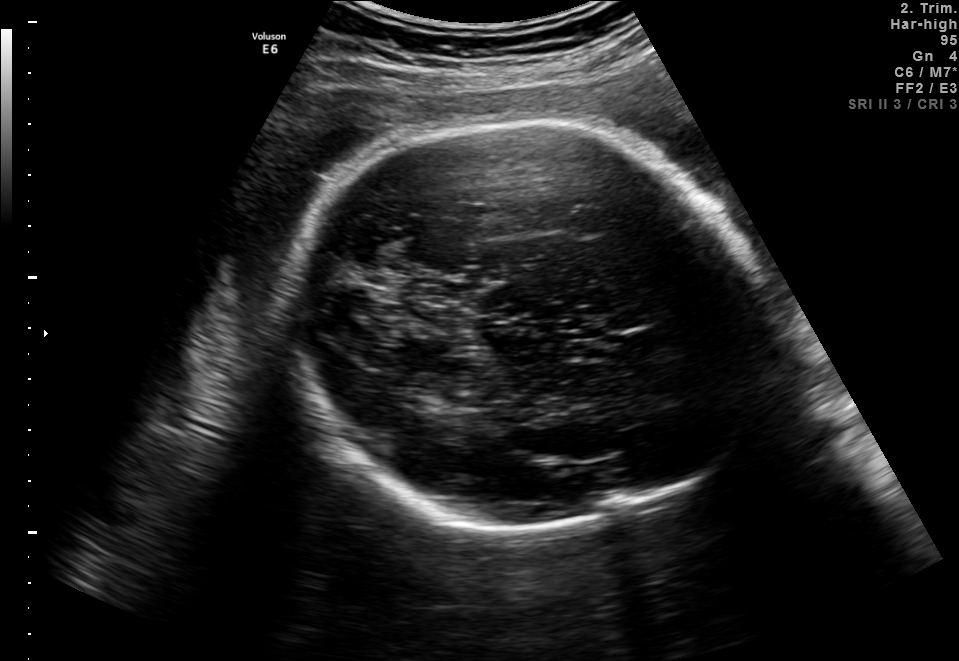
In this fetal brain, trans-thalamic plane, give the bounding box of the fetal head.

[292,116,763,533]